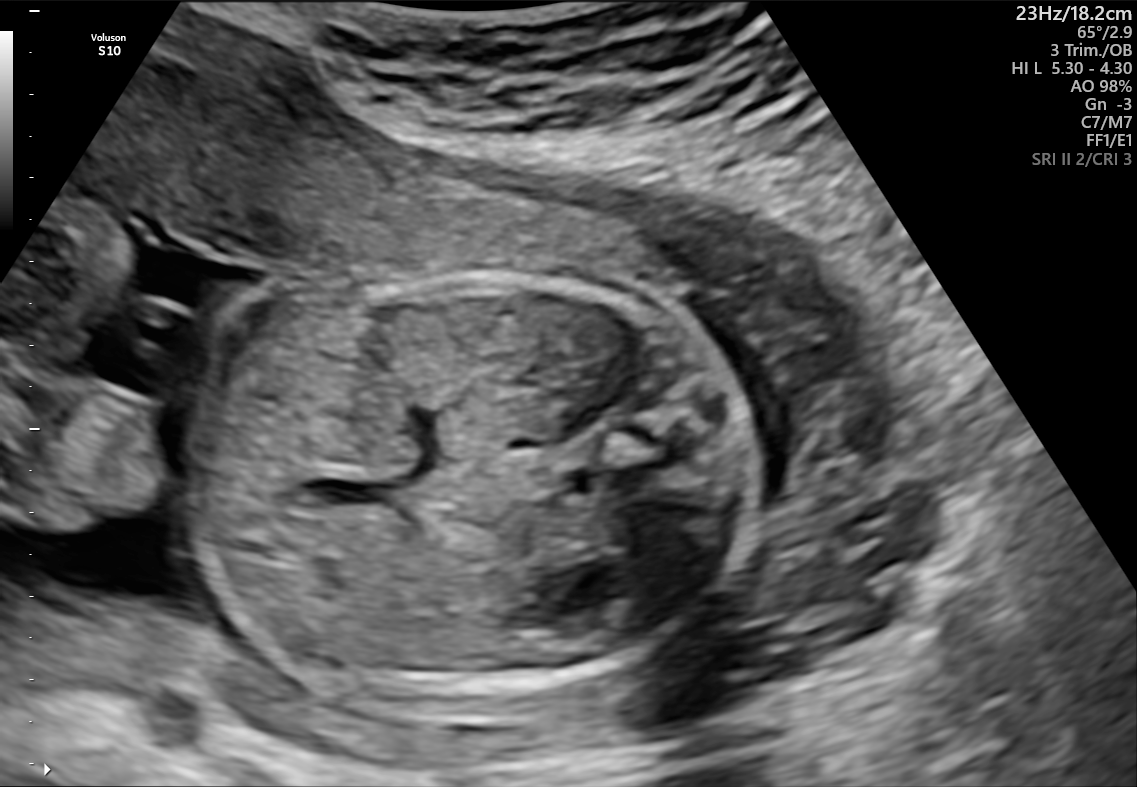
Which standard ultrasound plane is shown: fetal abdomen, fetal brain, fetal femur, fetal thorax, maternal cervix, or other? If it's fetal brain and one of the three standard brain planes (trans-thalamic, trans-cerebellum, trans-ventricular), name which.

Fetal abdomen